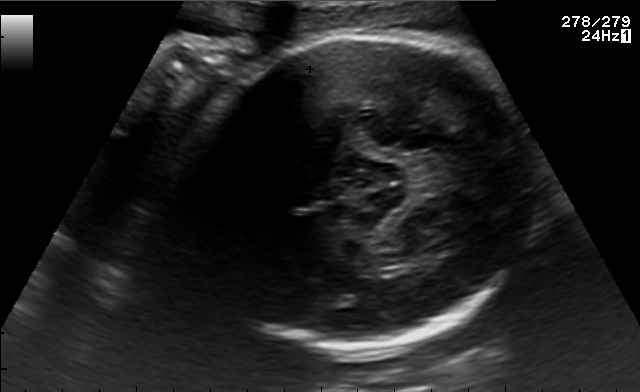
Fetal brain, trans-thalamic plane. Give [x1,y1,x2,y2] bounding boxes for each visible structure among: fetal head, CSP, LV.

Head: [182,35,541,351]